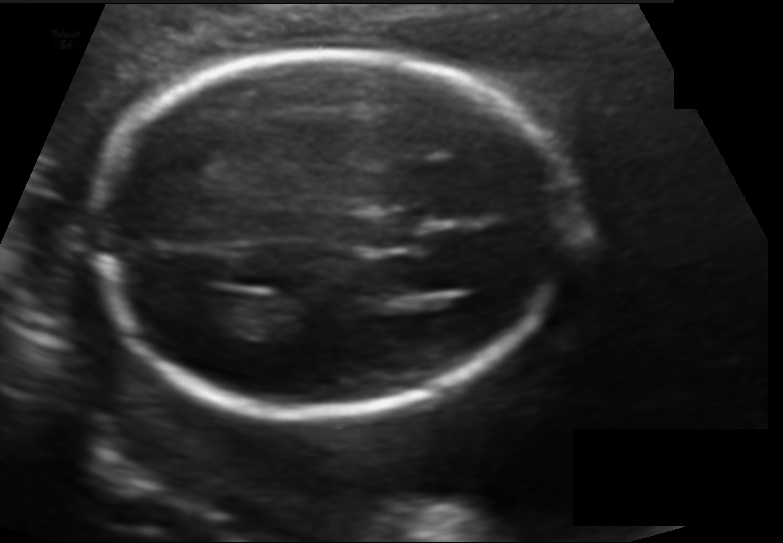
What is the fetal head circumference? Image width is 100.2 mm.

174.2 mm